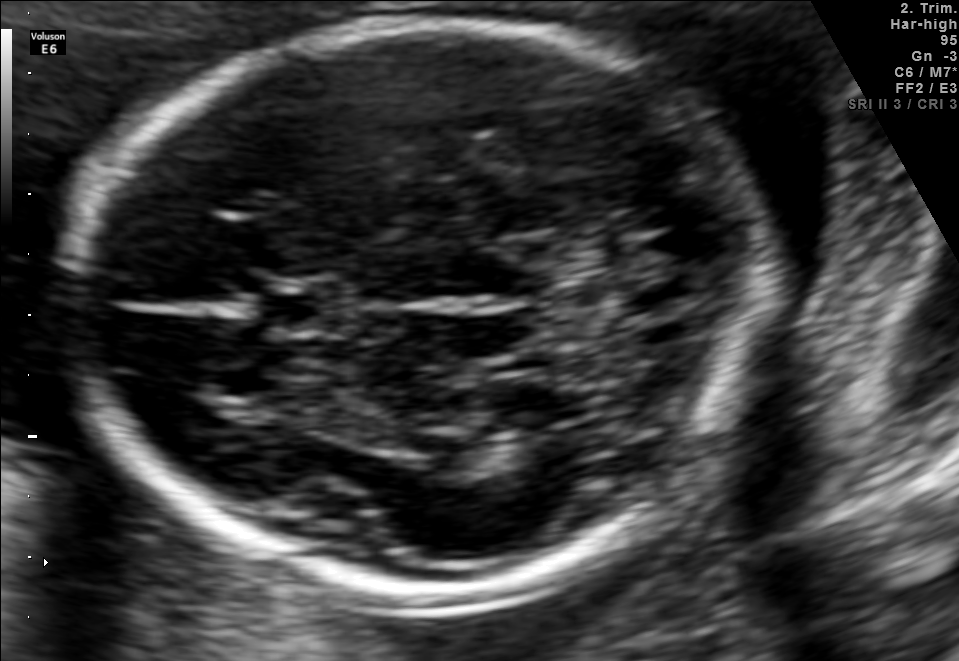
In this fetal brain, trans-thalamic plane, give bounding boxes for the head outline, cavum septum pellucidum (CSP), and lateral ventricle (LV), where visible.

Head: [70,24,781,597]
CSP: [266,282,346,329]